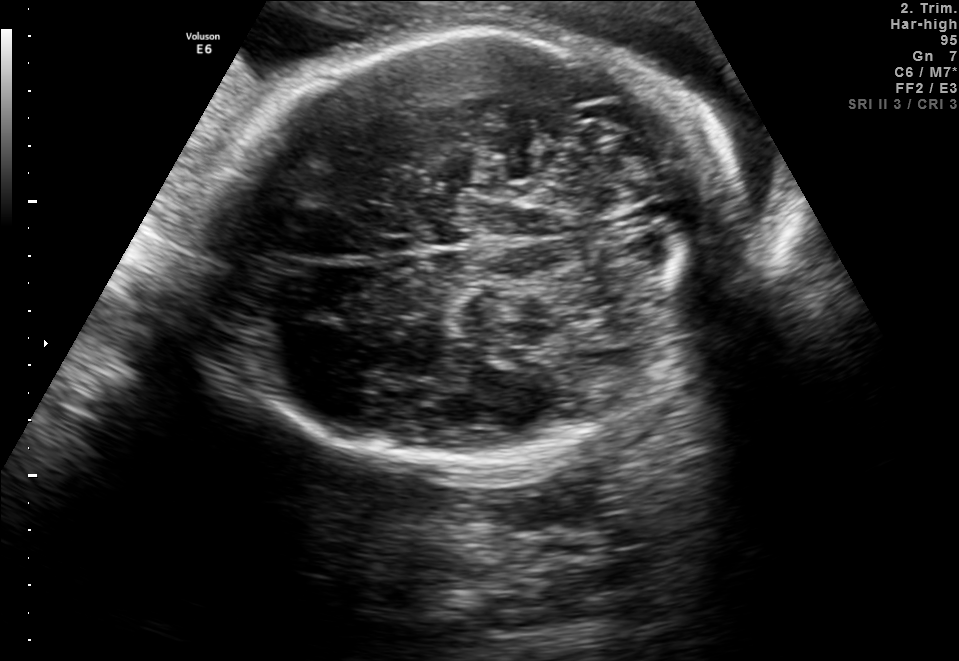
Fetal brain, trans-cerebellum plane. Locate the fetal head.

Head: [219,31,728,462]